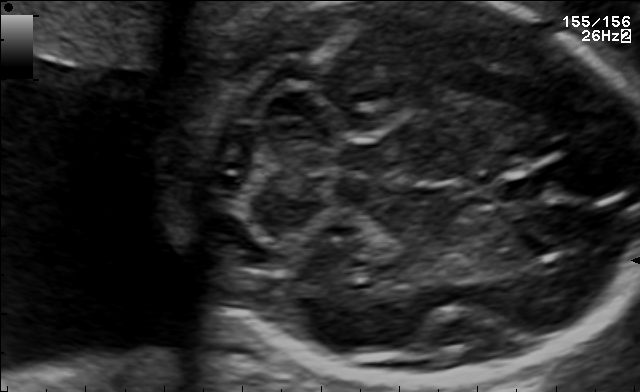
Fetal brain, trans-cerebellum plane. Where is the cavum septum pellucidum?

CSP bounding box: [495,171,549,206]